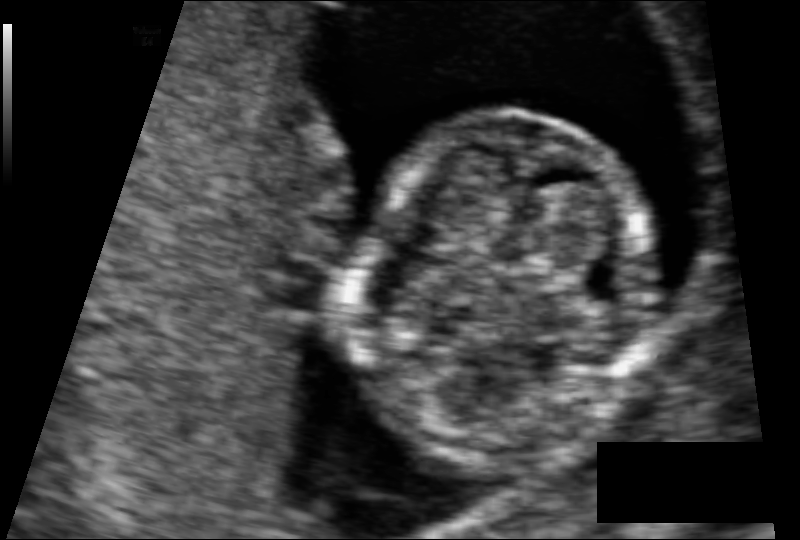
Estimate the fetal head circumference from this 2D ultrasound.

Head circumference: 79.0 mm (image width 58.9 mm).